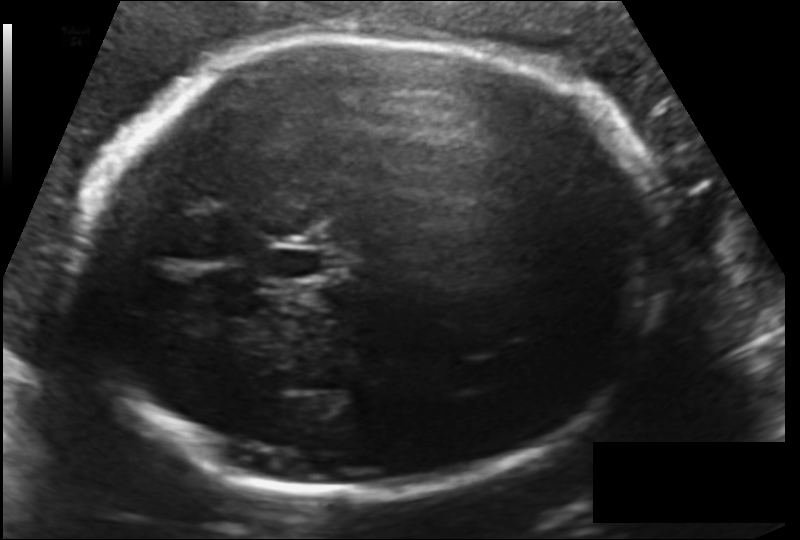
Fetal head ultrasound. Image width: 122.1 mm. Give [x1,y1,x2,y2] bounding boxes for each visible structure among: fetal head, CSP, LV.

Head: [74,35,666,498]
CSP: [265,244,330,282]